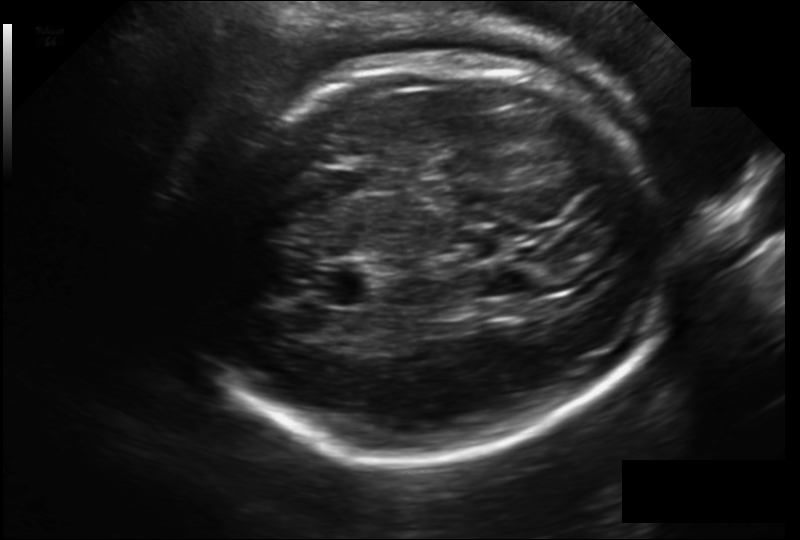
In this fetal head ultrasound, give the bounding box of the fetal head. Image width: 162.0 mm.

[183,54,664,462]